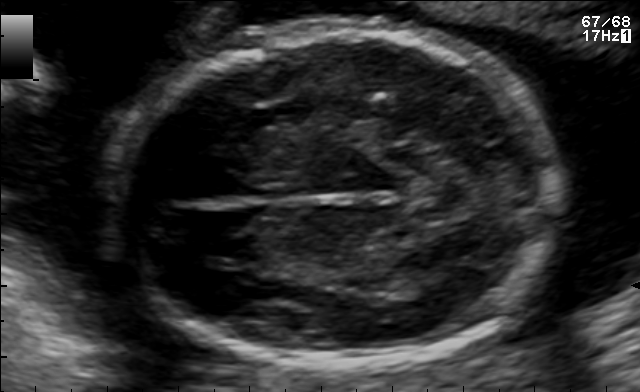
Fetal brain, trans-thalamic plane. Locate the fetal head.

Head: [107,32,556,362]